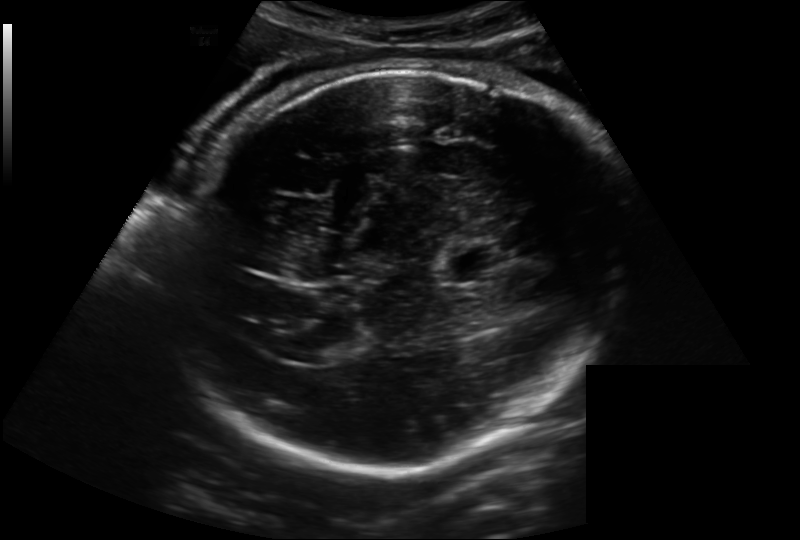
In this fetal head ultrasound, give bounding boxes for the head outline, cavum septum pellucidum (CSP), and lateral ventricle (LV), where visible. Image width: 177.2 mm.

Head: [165,69,626,467]
CSP: [441,240,506,288]
Lateral ventricle: [293,339,336,365]